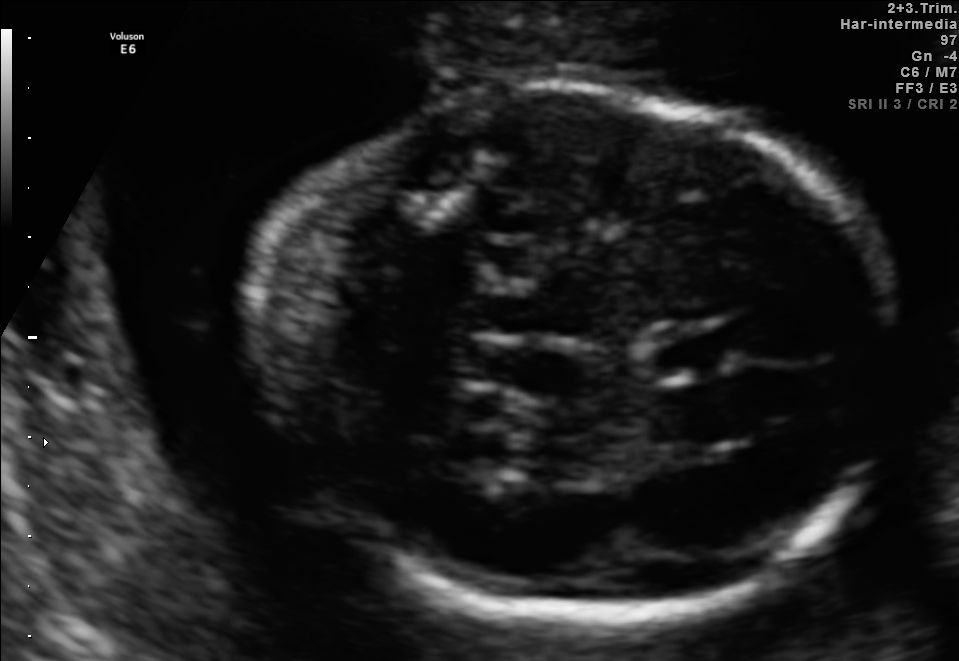
In this fetal brain, trans-thalamic plane, give the bounding box of the fetal head.

[252,86,893,625]